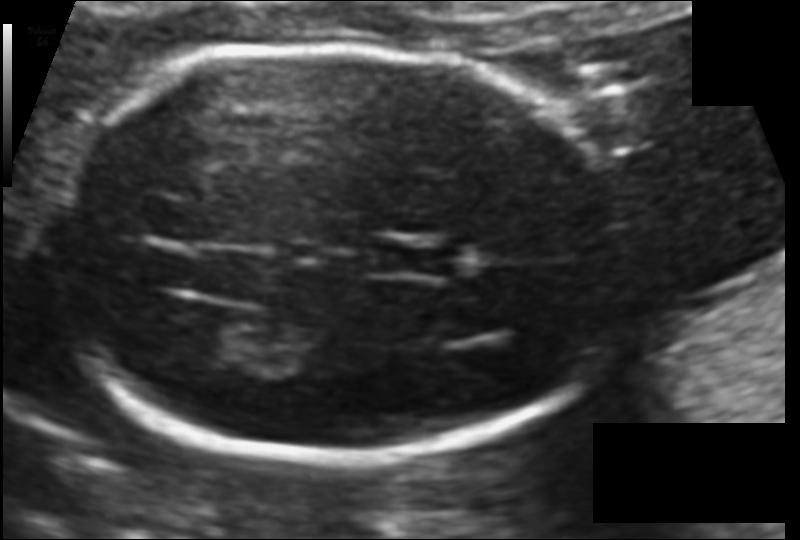
Fetal head ultrasound. Image width: 78.8 mm. Where is the cavum septum pellucidum?

CSP bounding box: [383,242,456,278]